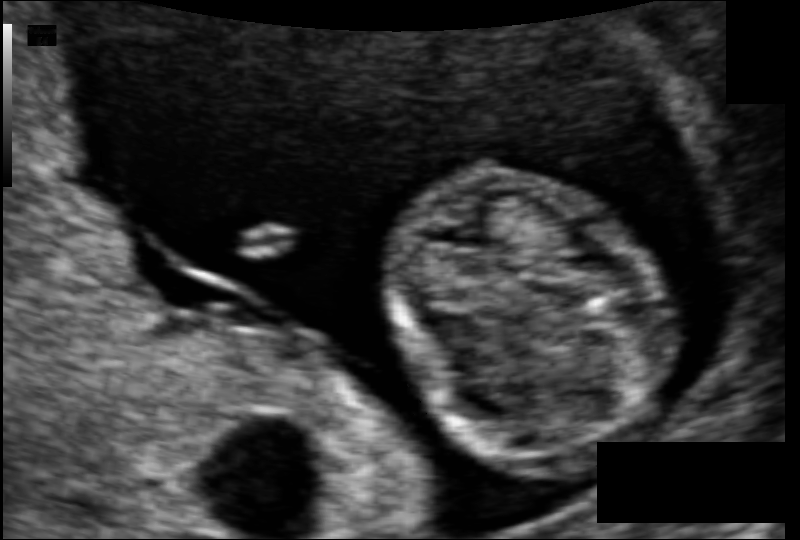
Fetal head ultrasound. Image width: 59.6 mm. Locate the fetal head and, if visible, the cavum septum pellucidum (CSP) and lateral ventricle (LV). Give bounding boxes as [x1,y1,x2,y2].

Head: [387,163,668,460]